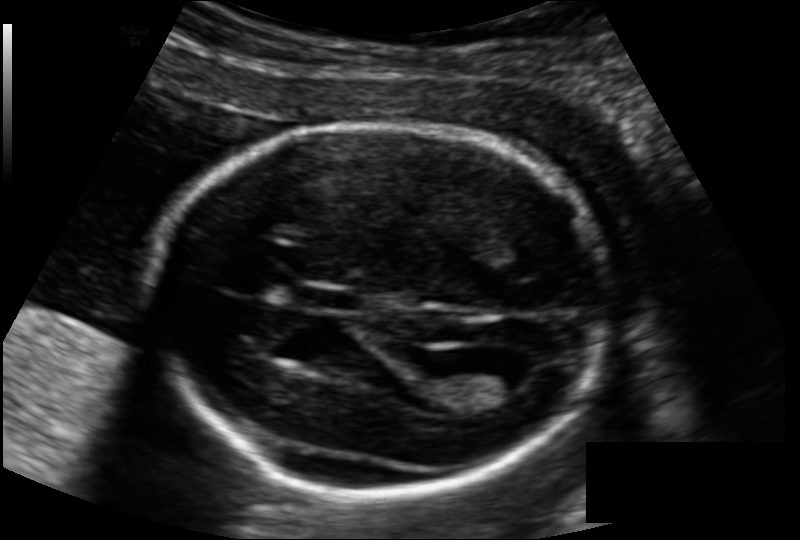
Fetal head ultrasound. Image width: 106.7 mm. Give [x1,y1,x2,y2] bounding boxes for each visible structure among: fetal head, CSP, LV.

Head: [153,123,608,492]
CSP: [295,280,355,315]
Lateral ventricle: [467,350,539,407]